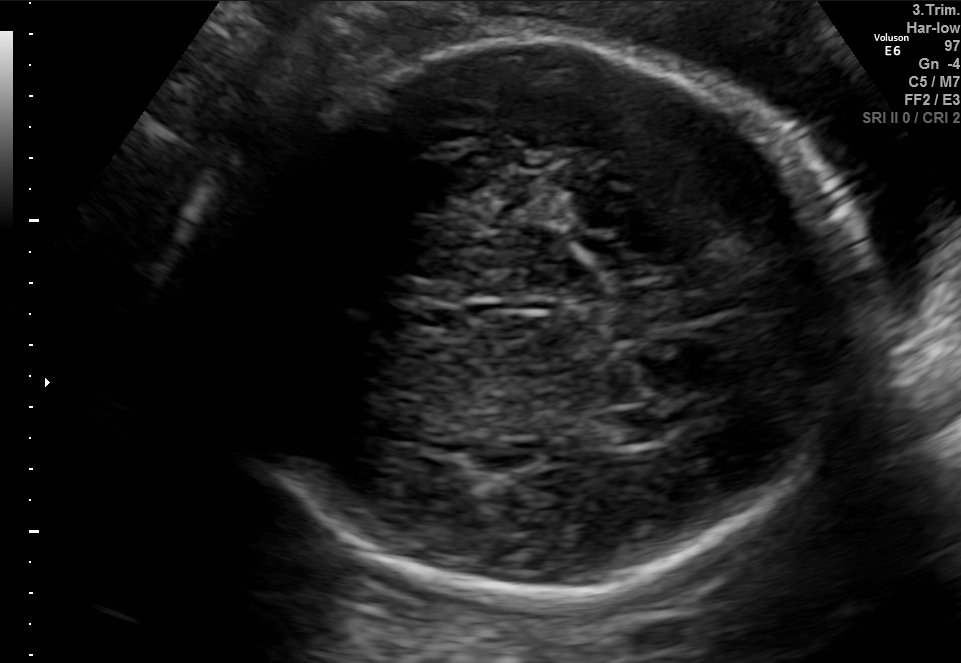
Fetal brain, trans-thalamic plane. Locate the fetal head and, if visible, the cavum septum pellucidum (CSP) and lateral ventricle (LV). Give bounding boxes as [x1,y1,x2,y2].

Head: [221,34,858,597]
CSP: [404,306,468,330]
Lateral ventricle: [584,404,662,453]